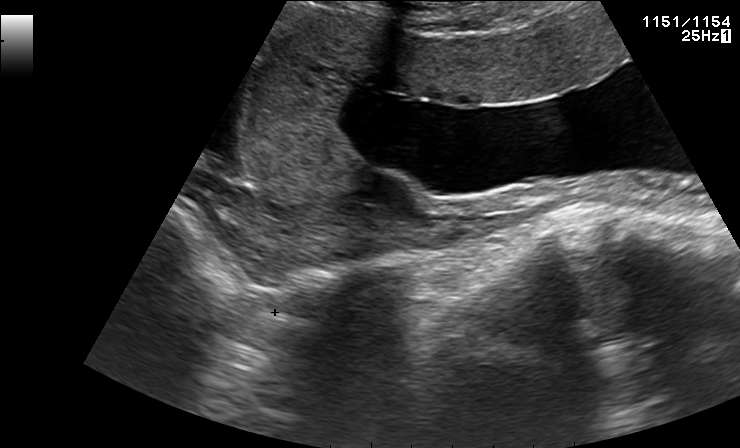
This is a 2D ultrasound frame. Does it show fetal abdomen, fetal brain, fetal femur, fetal thorax, maternal cervix, or other? If it's fetal brain and one of the three standard brain planes (trans-thalamic, trans-cerebellum, trans-ventricular), name which.

Other